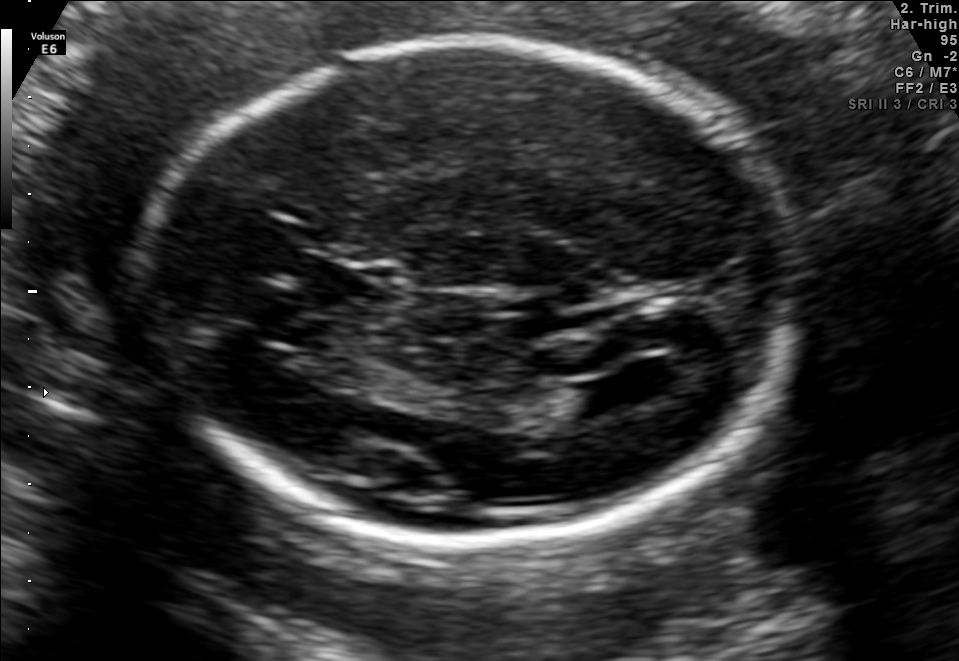
Fetal brain, trans-ventricular plane. Locate the fetal head and, if visible, the cavum septum pellucidum (CSP) and lateral ventricle (LV). Give bounding boxes as [x1,y1,x2,y2].

Head: [123,34,808,549]
CSP: [299,260,410,322]
Lateral ventricle: [566,373,634,421]